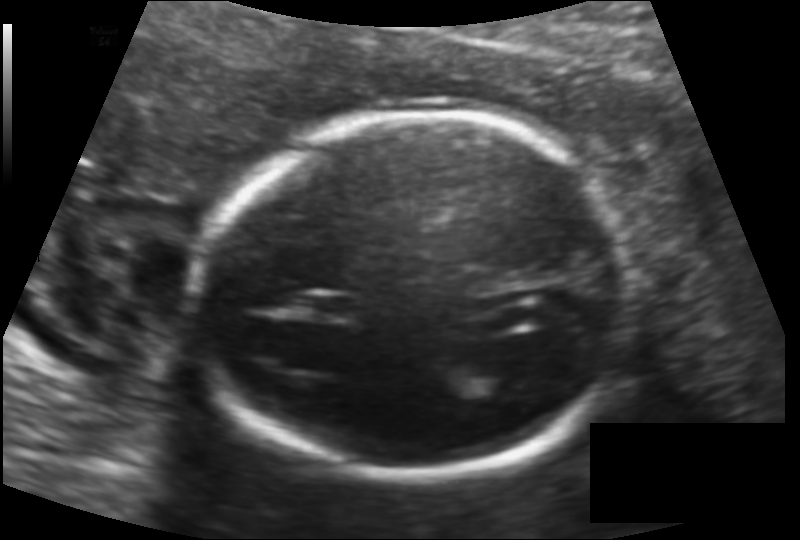
In this fetal head ultrasound, give the bounding box of the cavum septum pellucidum. Image width: 104.4 mm.

[304,292,357,320]